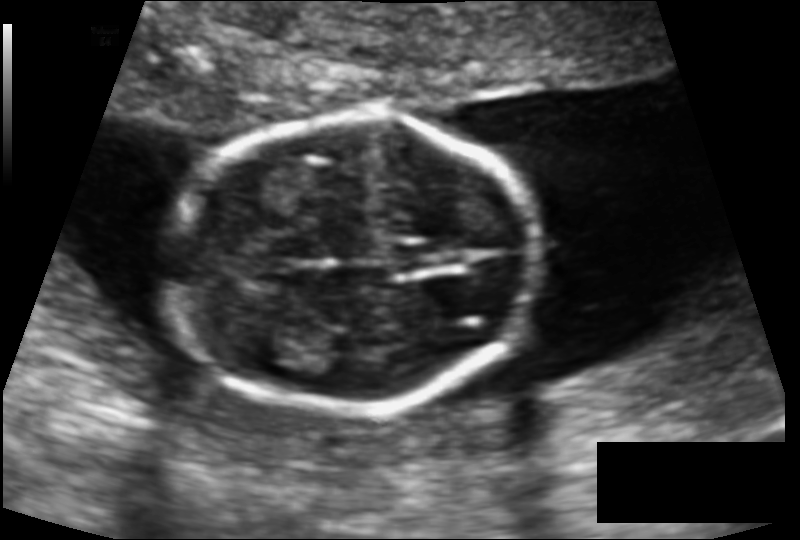
Fetal head ultrasound. Image width: 89.5 mm. Locate the fetal head and, if visible, the cavum septum pellucidum (CSP) and lateral ventricle (LV). Give bounding boxes as [x1,y1,x2,y2].

Head: [166,118,537,410]
CSP: [392,243,437,272]